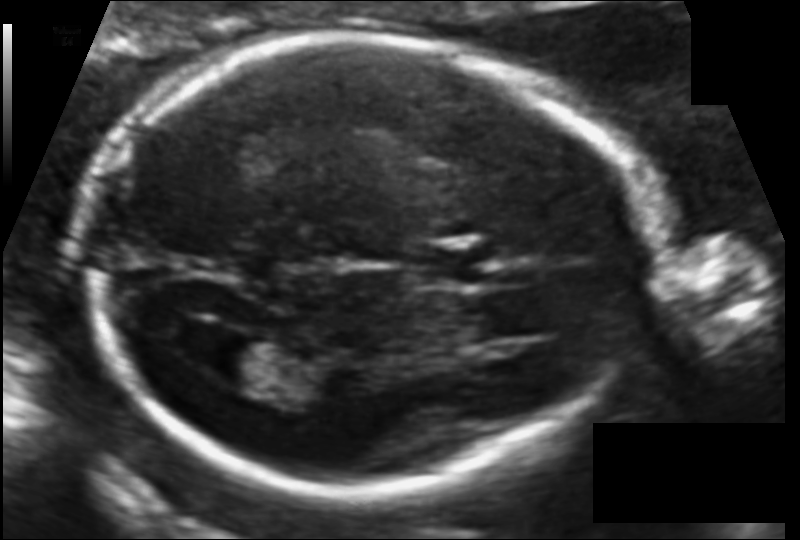
In this fetal head ultrasound, give bounding boxes for the head outline, cavum septum pellucidum (CSP), and lateral ventricle (LV), where visible. Image width: 87.0 mm.

Head: [87,37,643,493]
CSP: [413,245,477,285]
Lateral ventricle: [190,318,279,392]